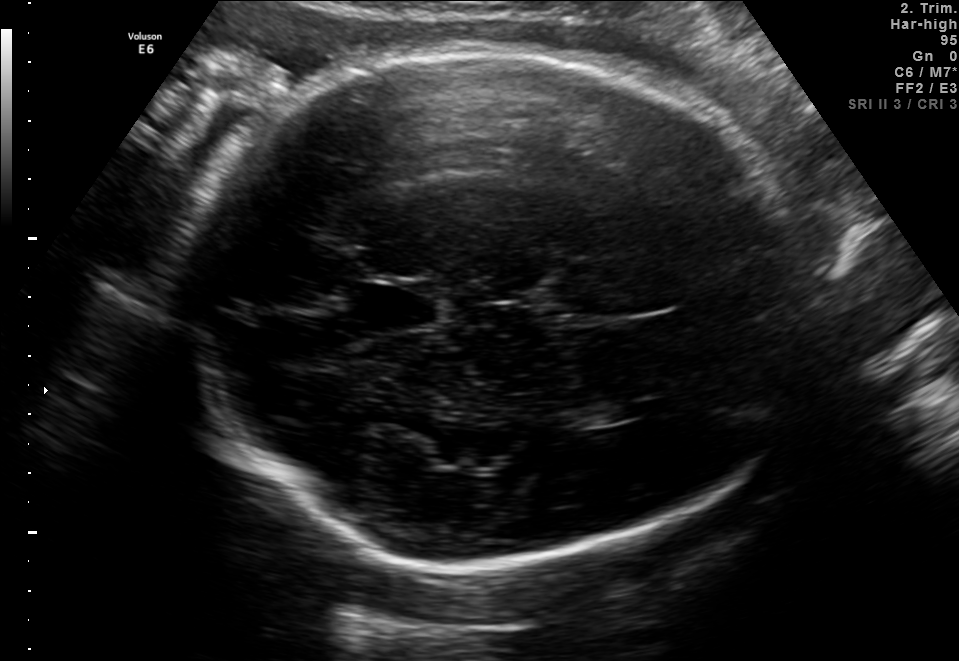
Fetal brain, trans-thalamic plane. Locate the lateral ventricle.

Lateral ventricle: [576,397,642,430]